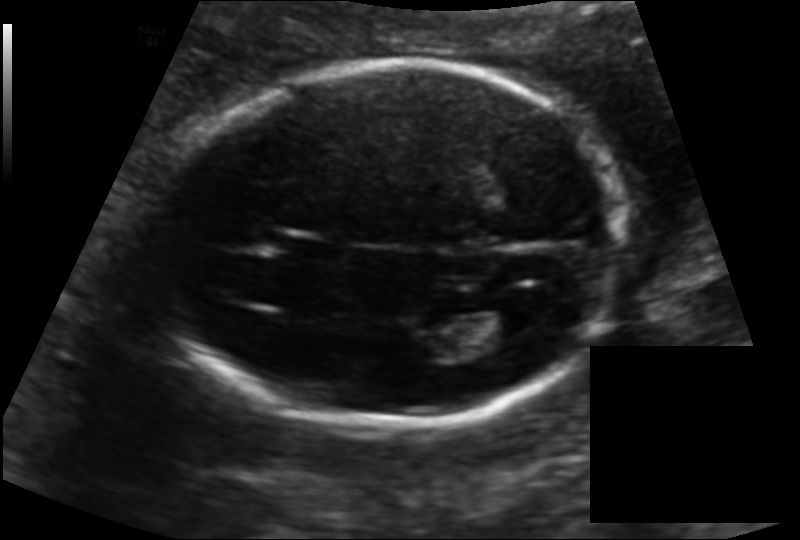
Estimate the fetal head circumference from this 2D ultrasound. Image width: 110.8 mm.

Head circumference: 186.9 mm.